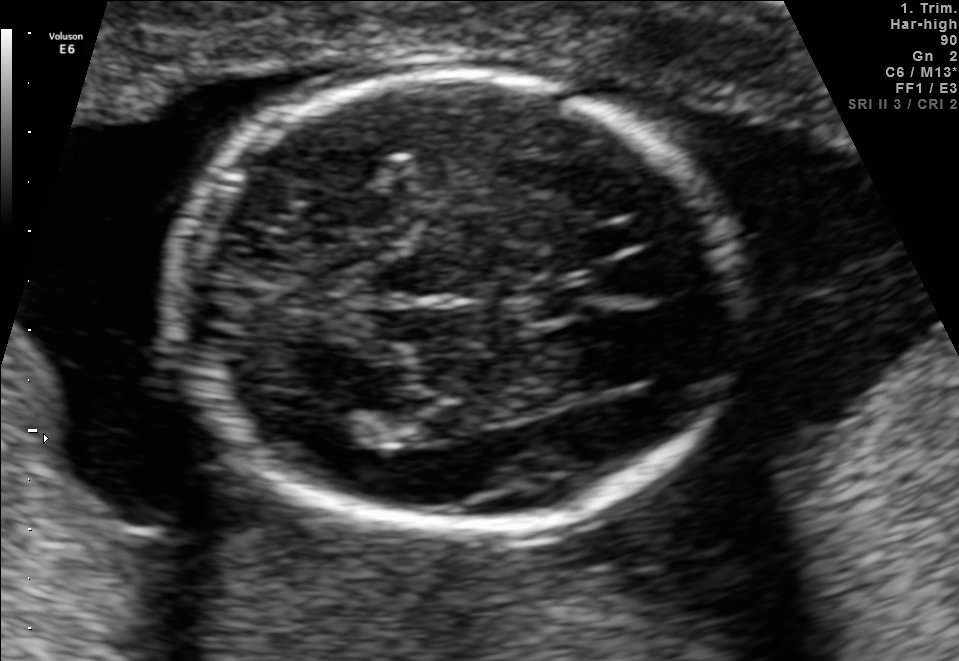
Fetal brain, trans-thalamic plane. Locate the lateral ventricle.

Lateral ventricle: [312,409,395,447]